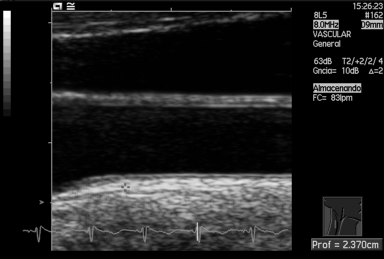
This is a 2D ultrasound frame. Does it show fetal abdomen, fetal brain, fetal femur, fetal thorax, maternal cervix, or other? If it's fetal brain and one of the three standard brain planes (trans-thalamic, trans-cerebellum, trans-ventricular), name which.

Other